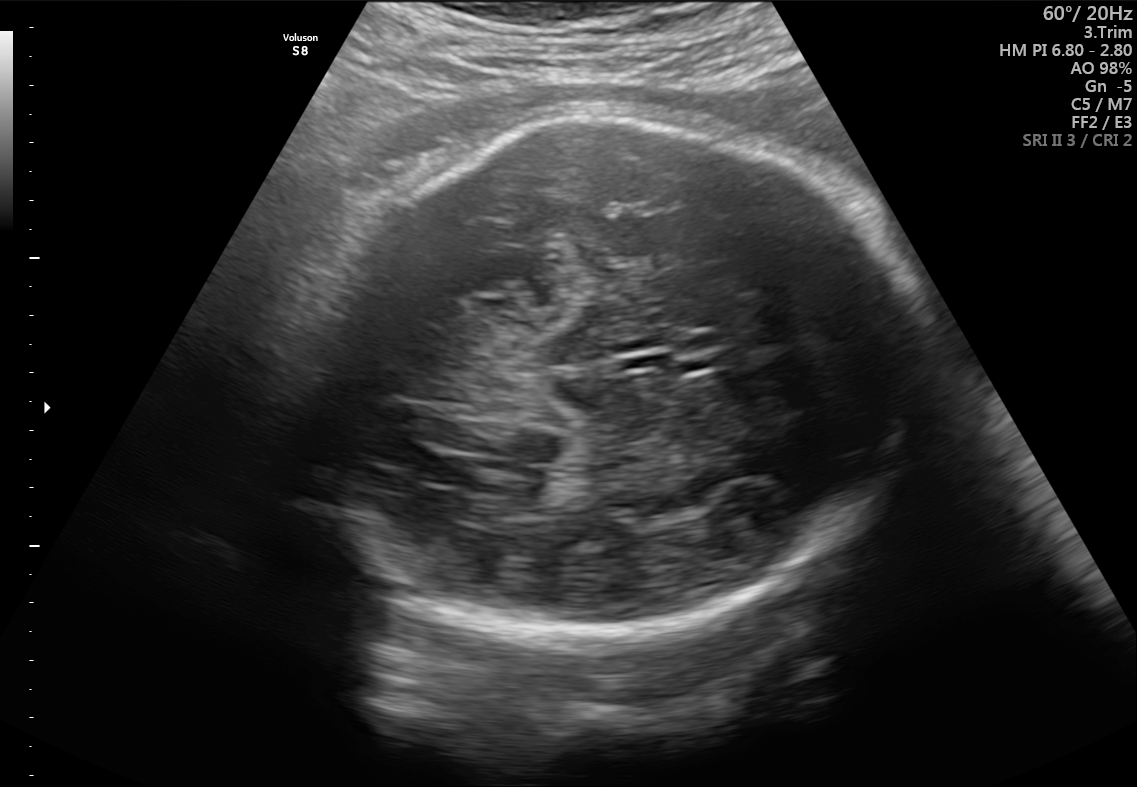
Fetal brain, trans-thalamic plane. Locate the fetal head.

Head: [292,110,931,639]